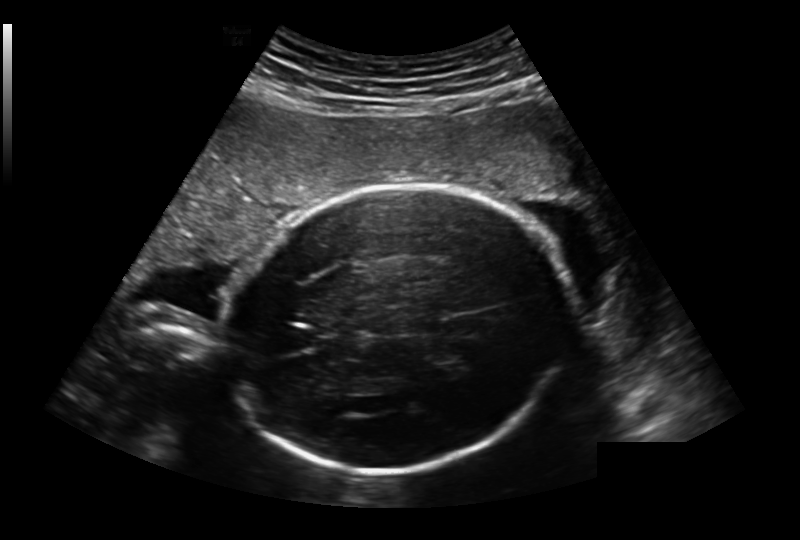
From this fetal ultrasound, estimate the head circumference (image width 188.6 mm).

Head circumference: 240.9 mm.